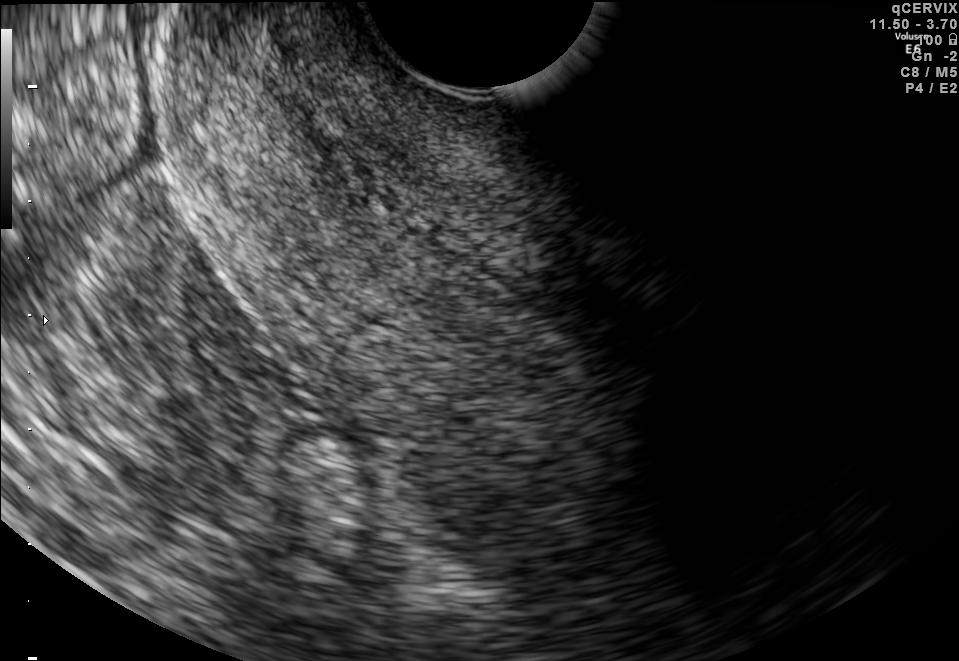
Which standard ultrasound plane is shown: fetal abdomen, fetal brain, fetal femur, fetal thorax, maternal cervix, or other? If it's fetal brain and one of the three standard brain planes (trans-thalamic, trans-cerebellum, trans-ventricular), name which.

Maternal cervix